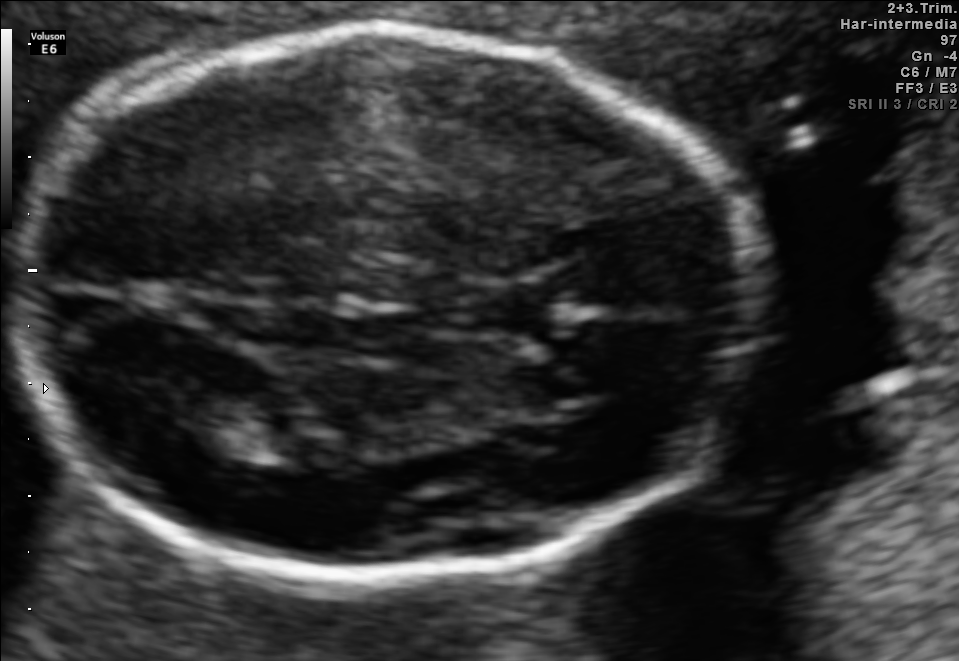
In this fetal brain, trans-thalamic plane, give the bounding box of the fetal head.

[9,34,746,567]